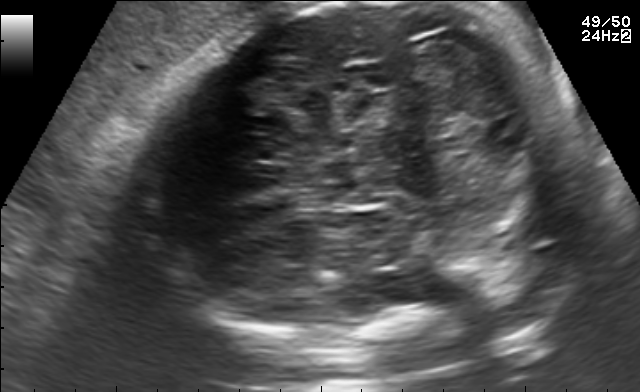
Fetal brain, trans-cerebellum plane. Give [x1,y1,x2,y2] bounding boxes for each visible structure among: fetal head, CSP, LV.

Head: [135,1,587,345]